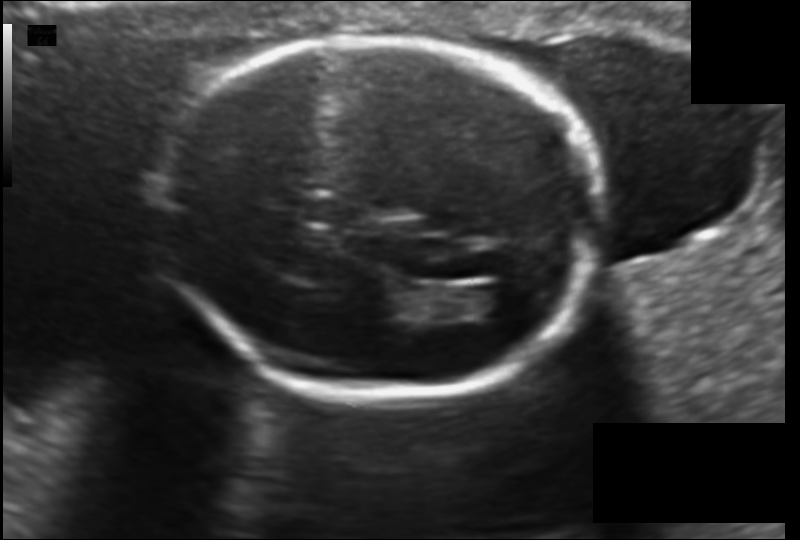
Estimate the fetal head circumference from this 2D ultrasound.

Head circumference: 169.9 mm (image width 104.2 mm).